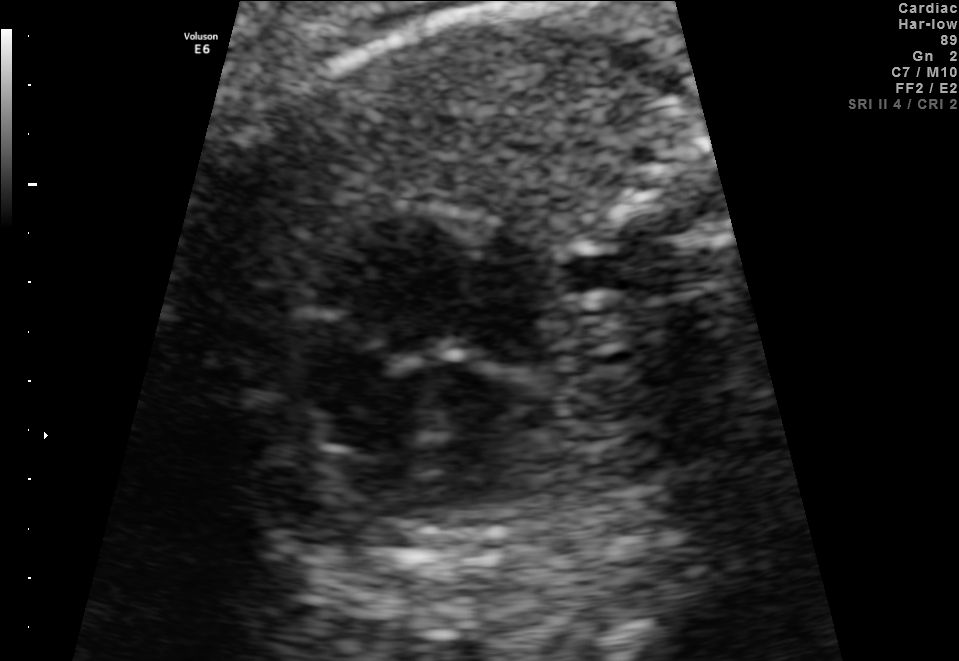
Which standard ultrasound plane is shown: fetal abdomen, fetal brain, fetal femur, fetal thorax, maternal cervix, or other? If it's fetal brain and one of the three standard brain planes (trans-thalamic, trans-cerebellum, trans-ventricular), name which.

Fetal thorax